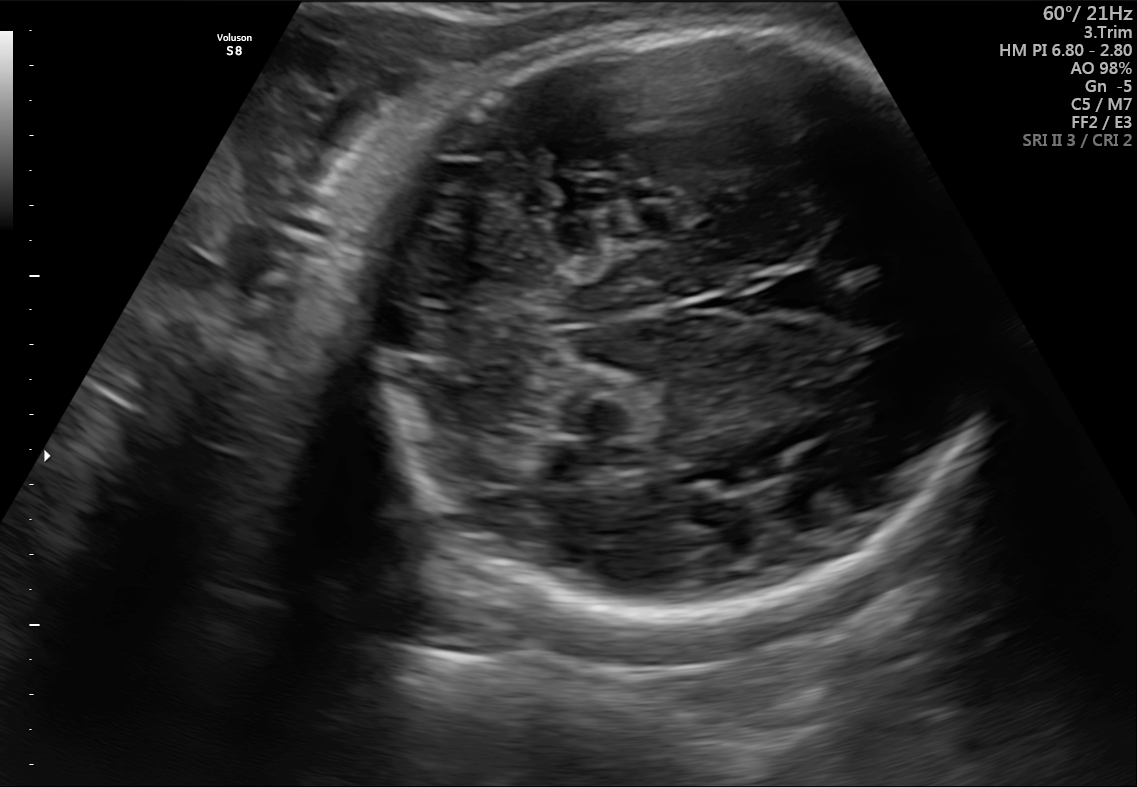
Identify the standard plane in this ultrasound image: fetal abdomen, fetal brain, fetal femur, fetal thorax, maternal cervix, or other. If it's fetal brain and one of the three standard brain planes (trans-thalamic, trans-cerebellum, trans-ventricular), name which.

Fetal brain (trans-cerebellum plane)